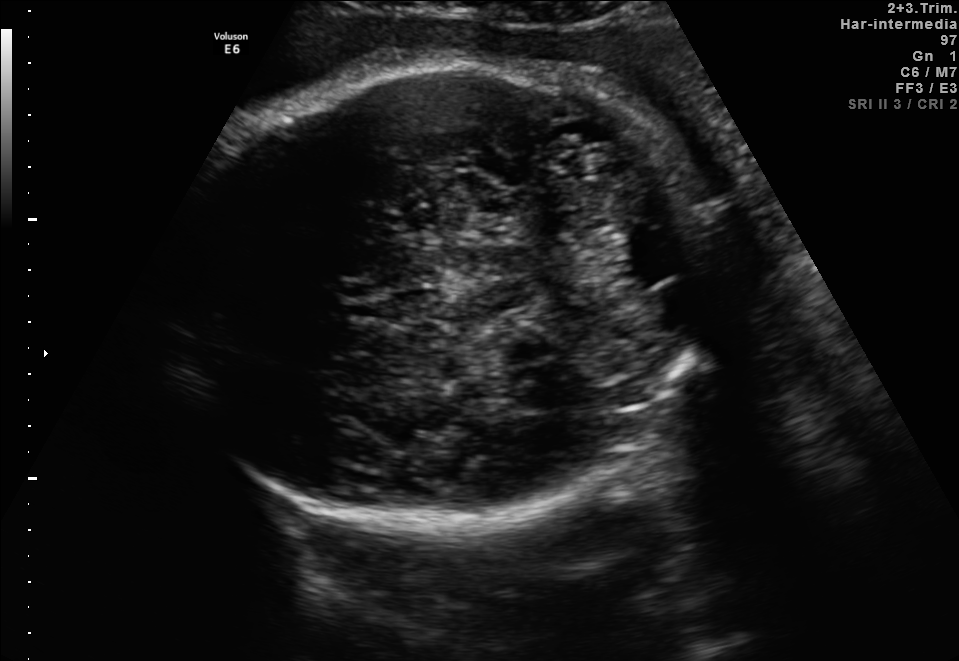
Fetal brain, trans-cerebellum plane. Give [x1,y1,x2,y2] bounding boxes for each visible structure among: fetal head, CSP, LV.

Head: [164,58,715,517]